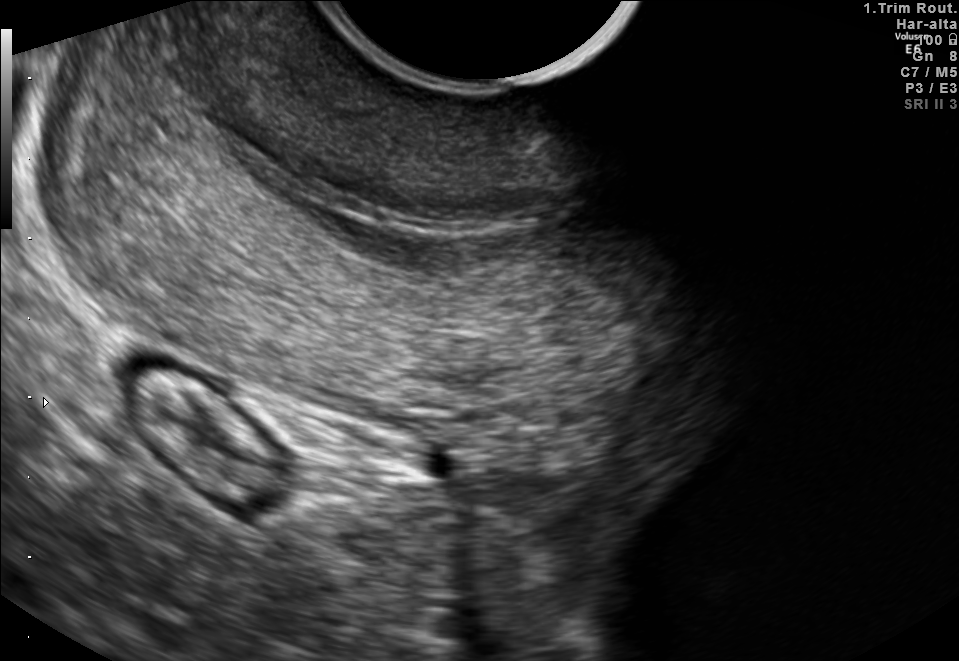
Which standard ultrasound plane is shown: fetal abdomen, fetal brain, fetal femur, fetal thorax, maternal cervix, or other? If it's fetal brain and one of the three standard brain planes (trans-thalamic, trans-cerebellum, trans-ventricular), name which.

Maternal cervix